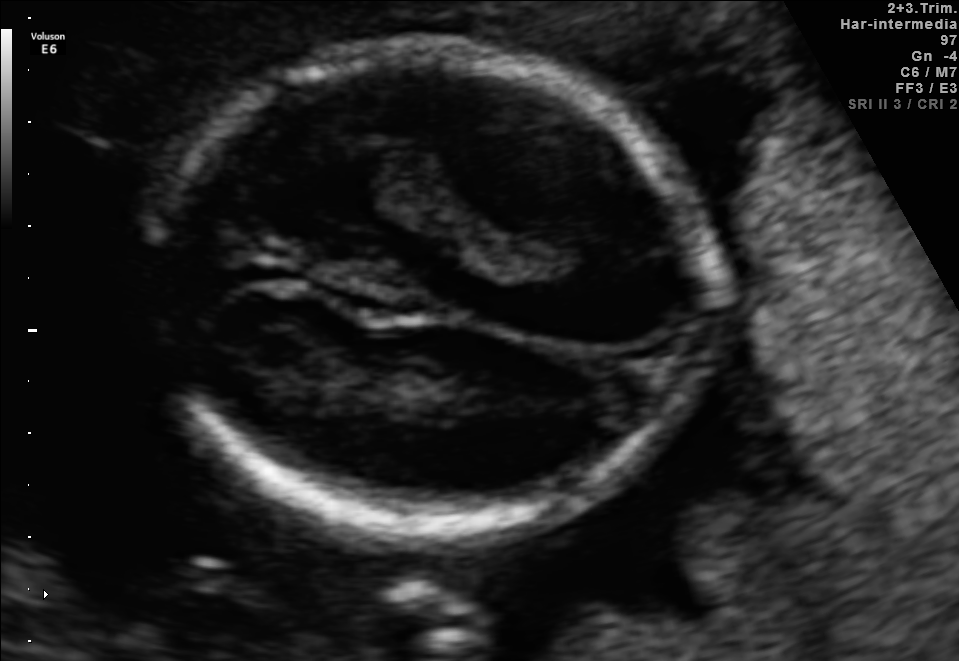
Classify this ultrasound image as one of these — fetal abdomen, fetal brain, fetal femur, fetal thorax, maternal cervix, or other. If it's fetal brain and one of the three standard brain planes (trans-thalamic, trans-cerebellum, trans-ventricular), name which.

Fetal brain